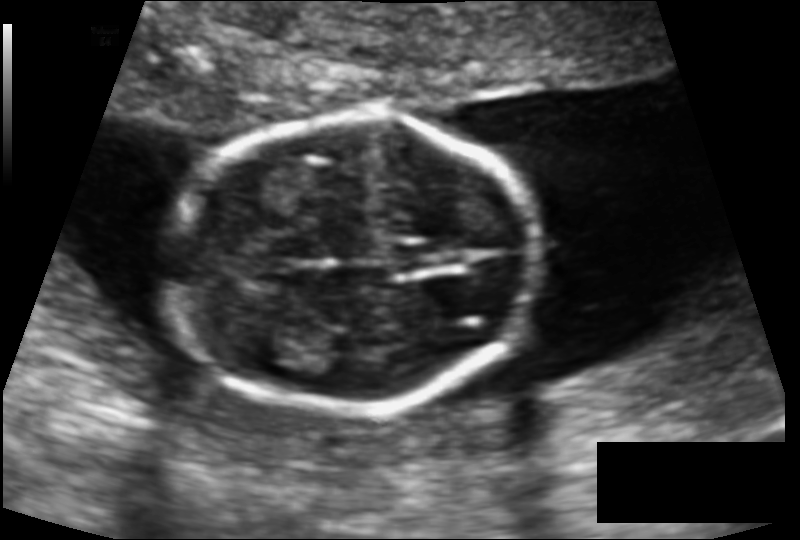
In this fetal head ultrasound, give bounding boxes for the head outline, cavum septum pellucidum (CSP), and lateral ventricle (LV), where visible. Image width: 89.5 mm.

Head: [166,118,537,410]
CSP: [392,243,437,272]